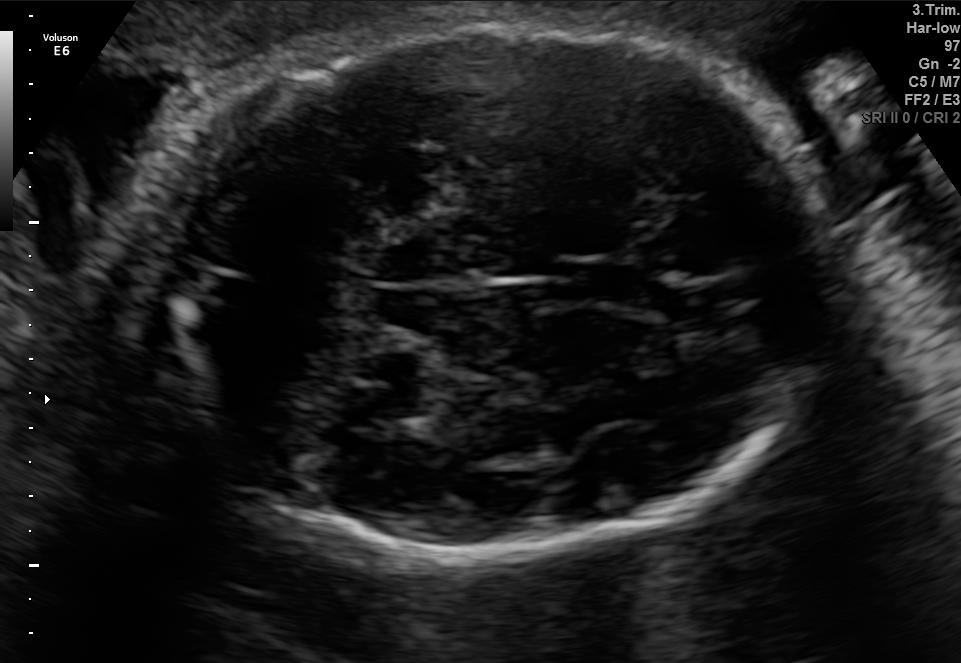
Fetal brain, trans-cerebellum plane. Locate the cavum septum pellucidum.

CSP: [571,255,658,312]